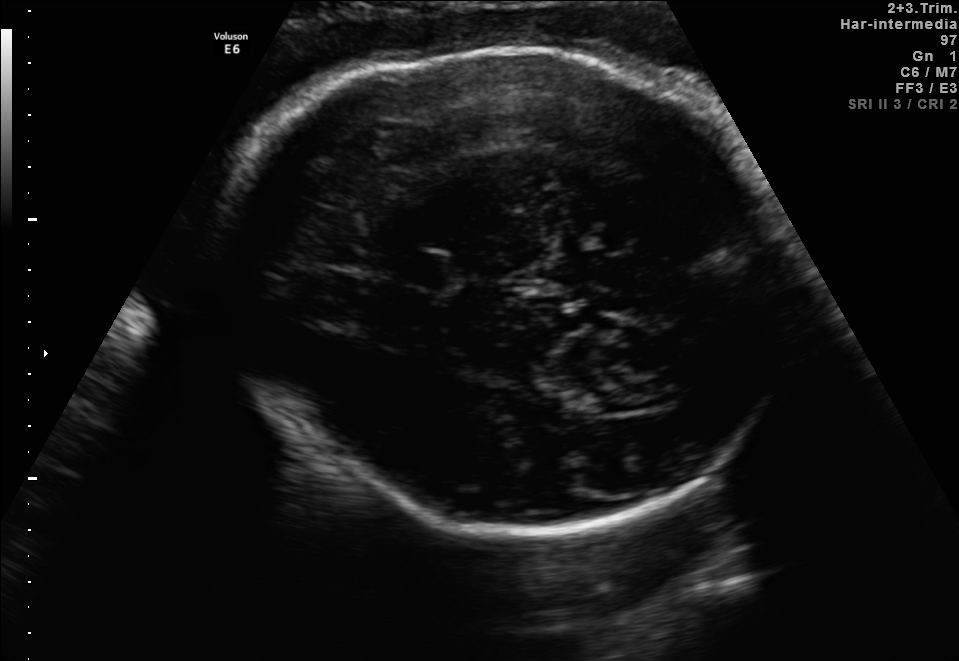
In this fetal brain, trans-thalamic plane, give bounding boxes for the head outline, cavum septum pellucidum (CSP), and lateral ventricle (LV), where visible.

Head: [206,46,807,531]
CSP: [403,252,452,290]
Lateral ventricle: [584,378,671,419]